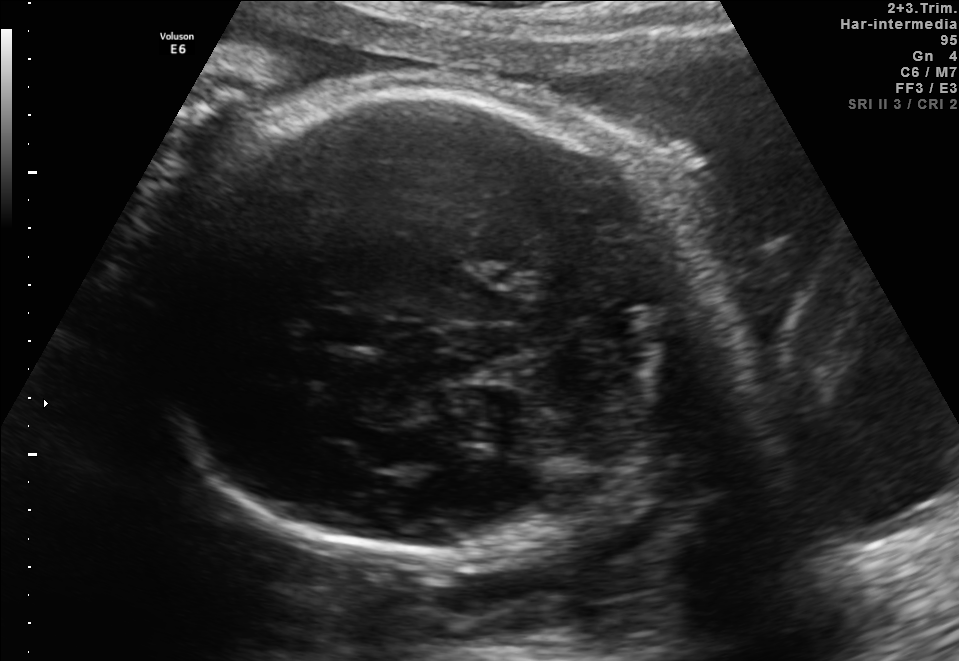
In this fetal brain, trans-thalamic plane, give bounding boxes for the head outline, cavum septum pellucidum (CSP), and lateral ventricle (LV), where visible.

Head: [139,94,700,553]
CSP: [310,308,385,349]